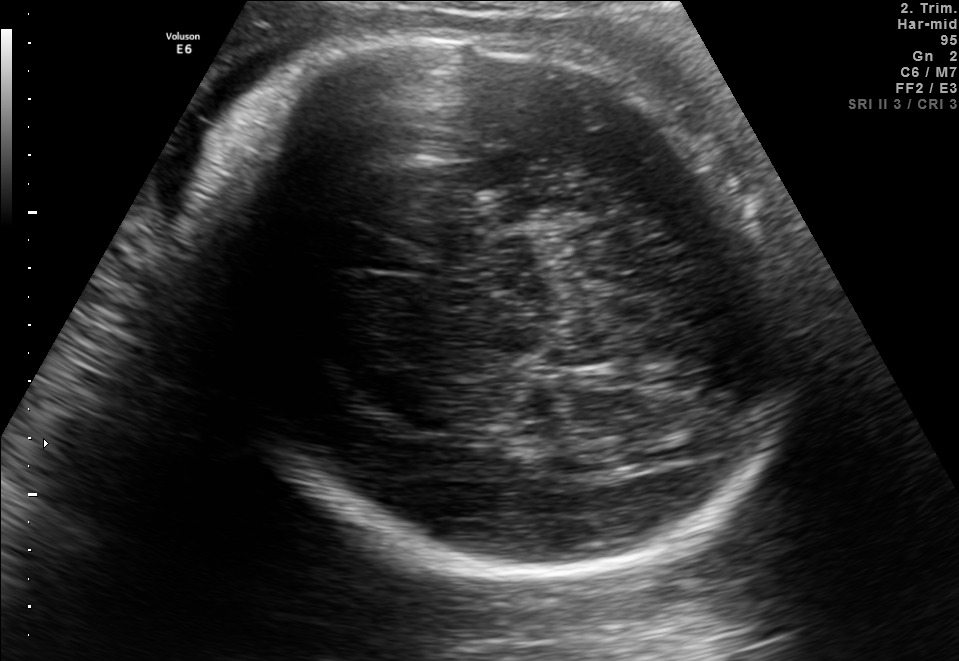
Fetal brain, trans-thalamic plane. Locate the fetal head and, if visible, the cavum septum pellucidum (CSP) and lateral ventricle (LV). Give bounding boxes as [x1,y1,x2,y2].

Head: [196,23,777,586]